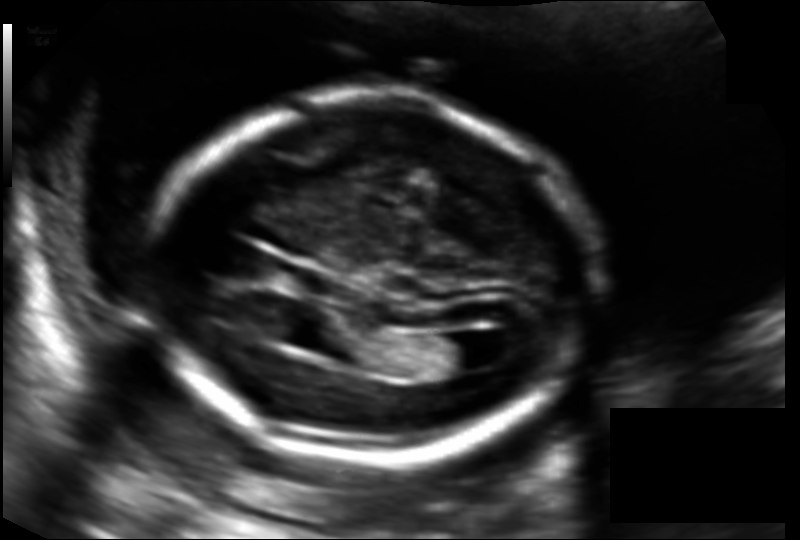
Measure the fetal head circumference shown in this ultrasound image. Image width: 104.2 mm.

Head circumference: 174.8 mm.